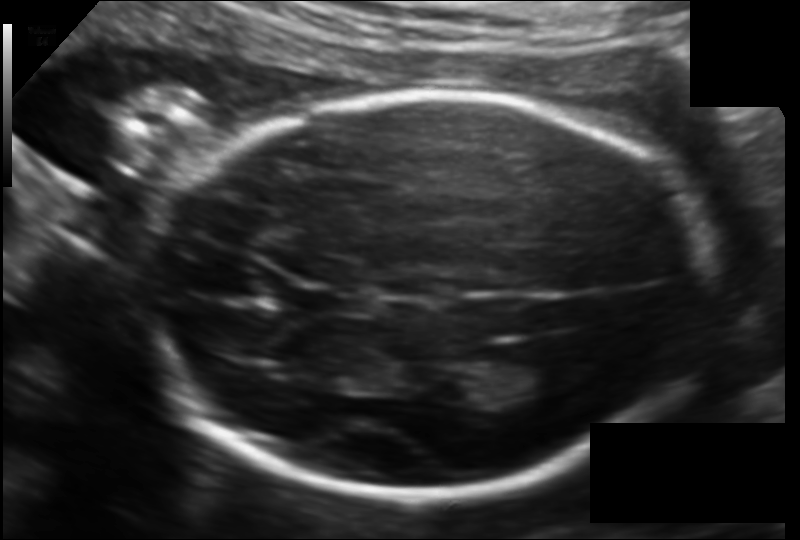
What is the fetal head circumference? Image width is 103.8 mm.

200.5 mm